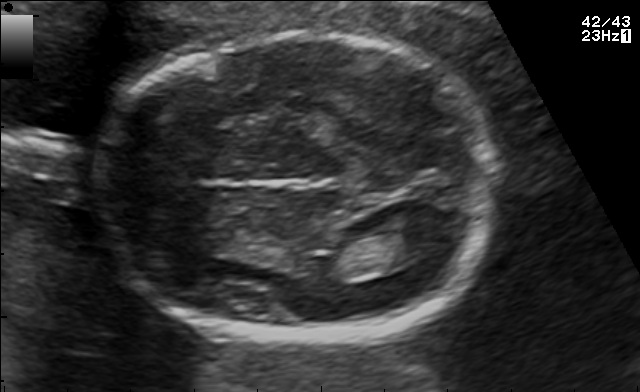
In this fetal brain, trans-thalamic plane, give the bounding box of the lateral ventricle.

[363,222,437,273]